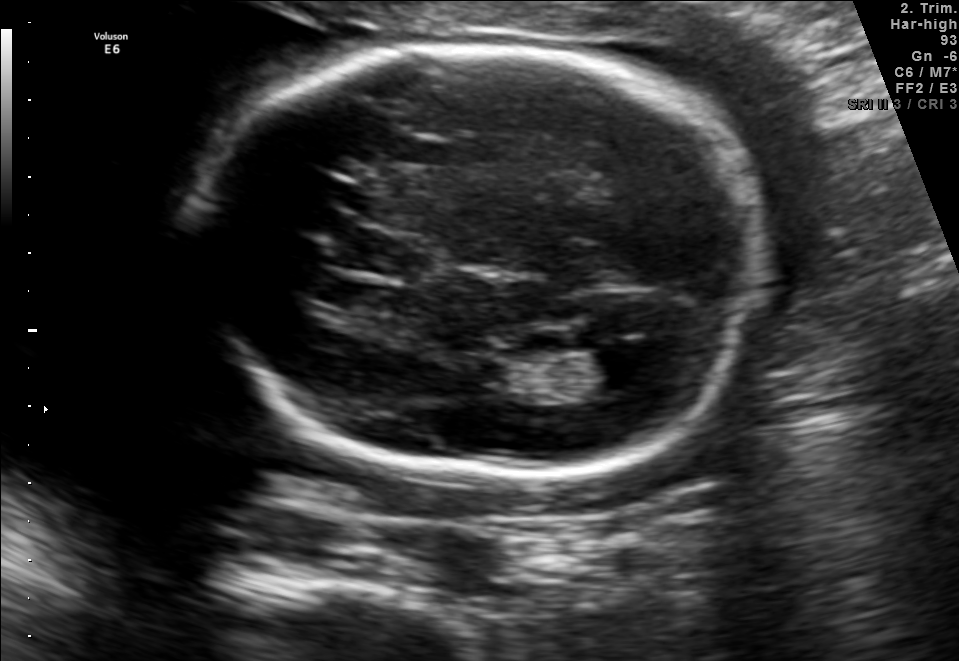
Classify this ultrasound image as one of these — fetal abdomen, fetal brain, fetal femur, fetal thorax, maternal cervix, or other. If it's fetal brain and one of the three standard brain planes (trans-thalamic, trans-cerebellum, trans-ventricular), name which.

Fetal brain (trans-ventricular plane)